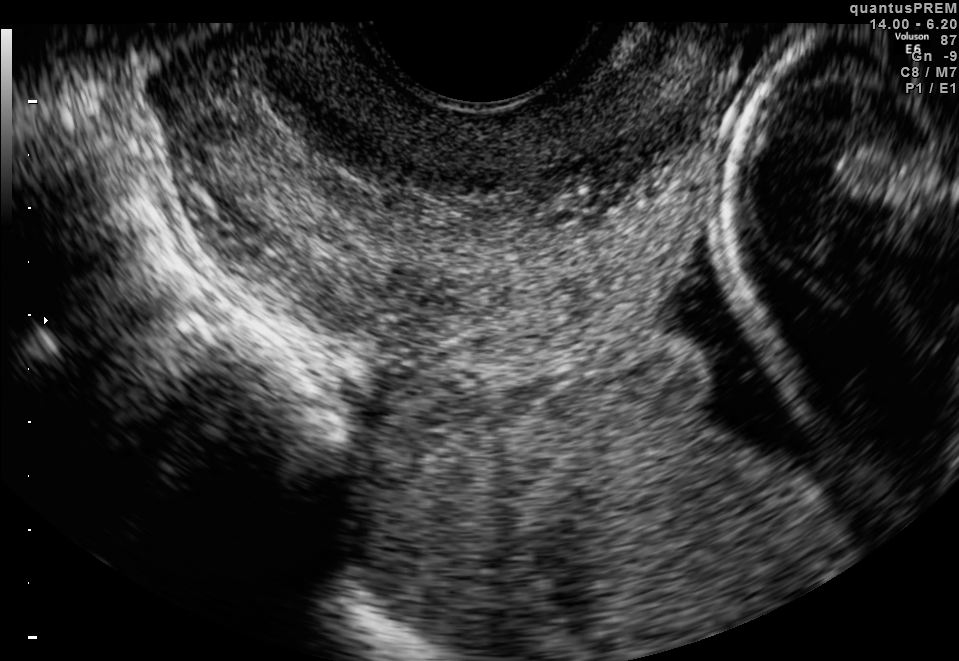
This is a 2D ultrasound frame. Does it show fetal abdomen, fetal brain, fetal femur, fetal thorax, maternal cervix, or other? If it's fetal brain and one of the three standard brain planes (trans-thalamic, trans-cerebellum, trans-ventricular), name which.

Maternal cervix